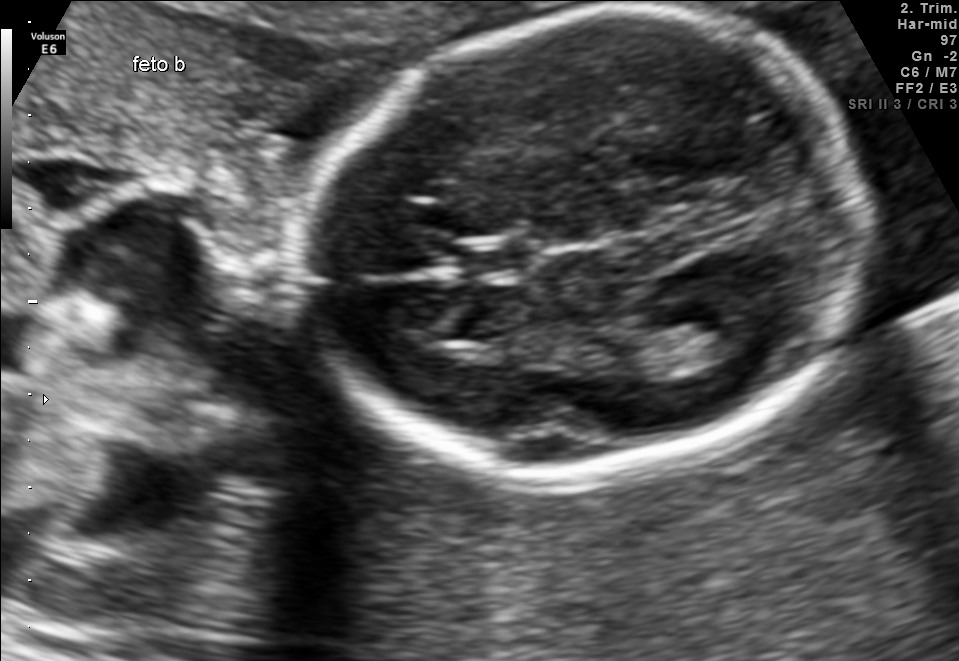
Fetal brain, trans-thalamic plane. Locate the fetal head and, if visible, the cavum septum pellucidum (CSP) and lateral ventricle (LV). Give bounding boxes as [x1,y1,x2,y2].

Head: [302,16,861,475]
CSP: [464,239,534,278]
Lateral ventricle: [668,306,758,374]